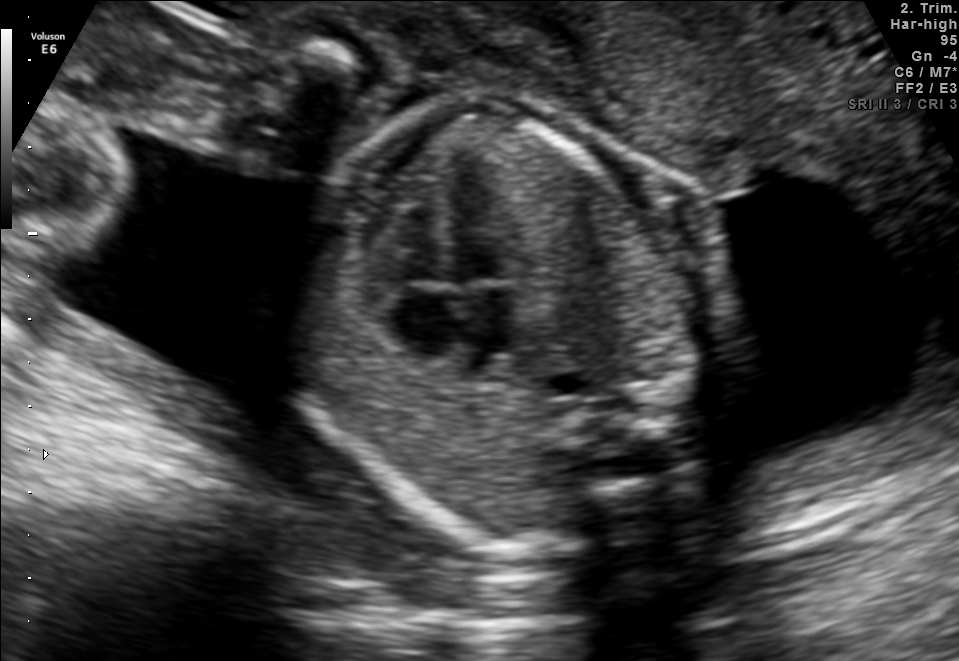
Which standard ultrasound plane is shown: fetal abdomen, fetal brain, fetal femur, fetal thorax, maternal cervix, or other? If it's fetal brain and one of the three standard brain planes (trans-thalamic, trans-cerebellum, trans-ventricular), name which.

Fetal thorax